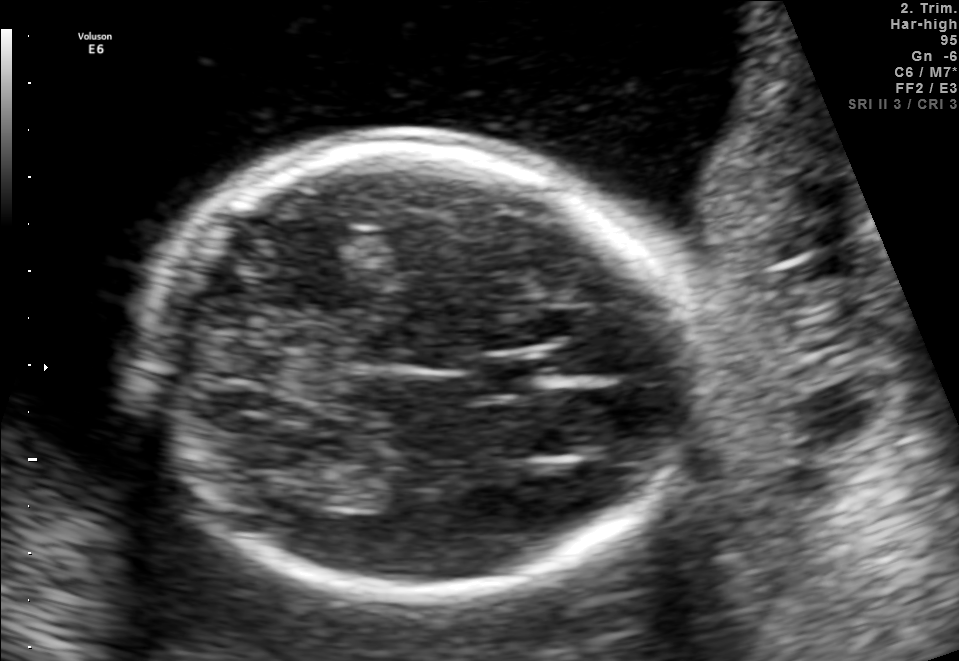
Fetal brain, trans-thalamic plane. Where is the fetal head?

Head bounding box: [143,143,692,592]